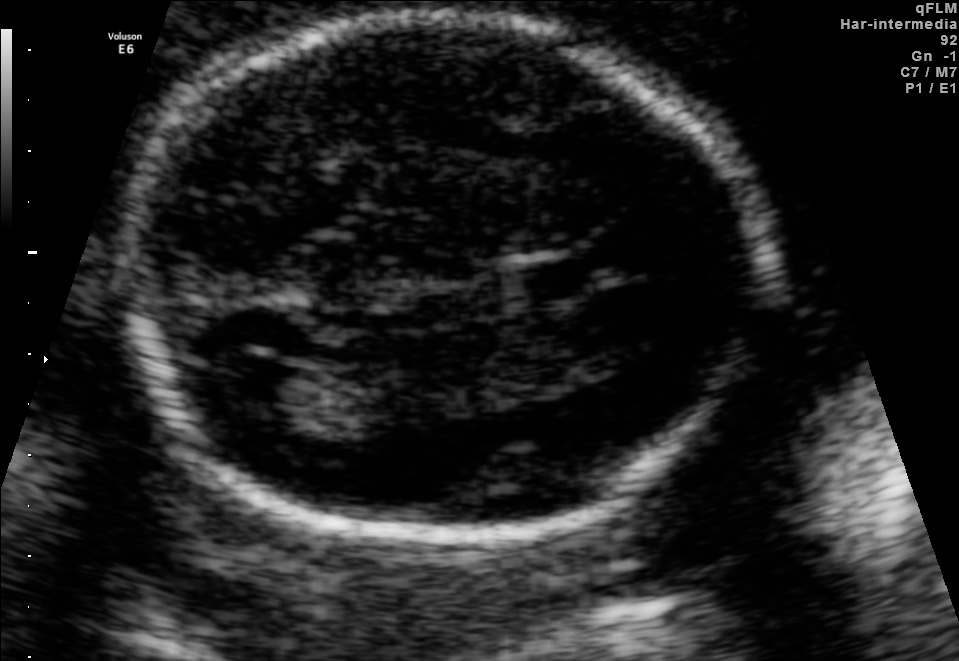
Fetal brain, trans-ventricular plane. Locate the lateral ventricle.

Lateral ventricle: [210,352,325,420]